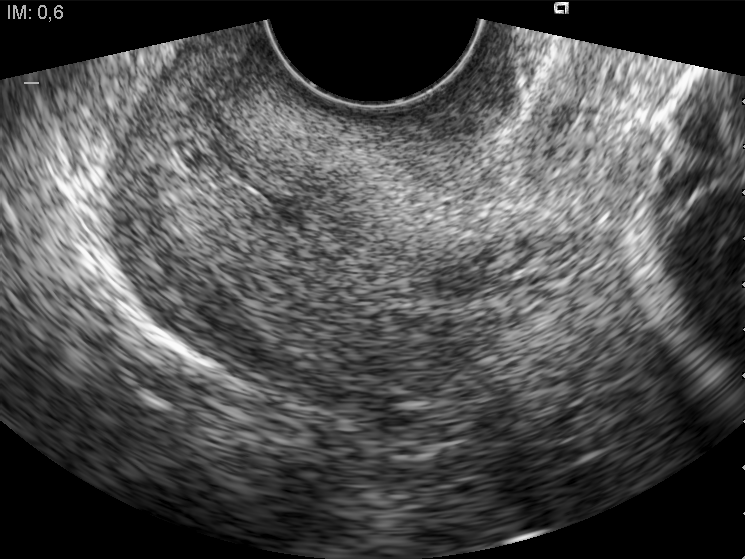
Identify the standard plane in this ultrasound image: fetal abdomen, fetal brain, fetal femur, fetal thorax, maternal cervix, or other. If it's fetal brain and one of the three standard brain planes (trans-thalamic, trans-cerebellum, trans-ventricular), name which.

Maternal cervix